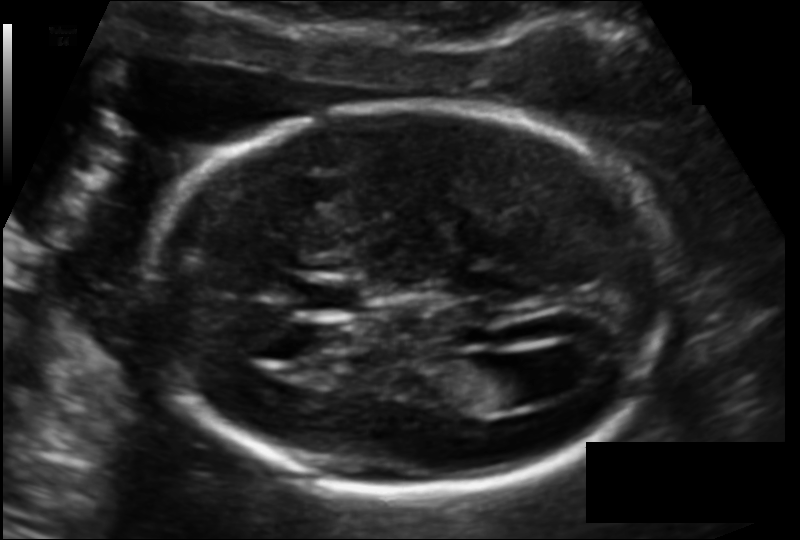
Fetal head ultrasound. Image width: 94.5 mm. Locate the fetal head and, if visible, the cavum septum pellucidum (CSP) and lateral ventricle (LV). Give bounding boxes as [x1,y1,x2,y2].

Head: [147,105,668,491]
CSP: [299,277,364,314]
Lateral ventricle: [461,354,542,413]